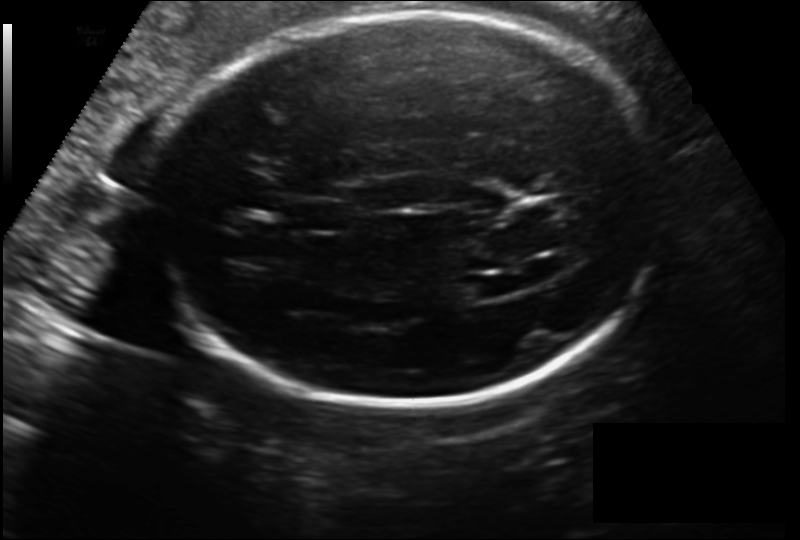
Fetal head ultrasound. Image width: 149.1 mm. Locate the cavum septum pellucidum.

CSP: [291,198,351,235]